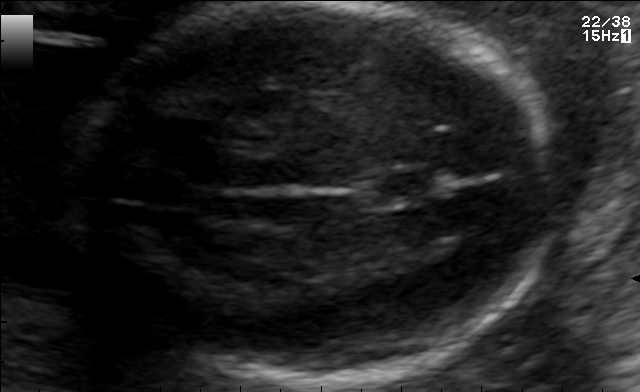
Fetal brain, trans-thalamic plane. Locate the cavum septum pellucidum.

CSP: [365,166,442,206]